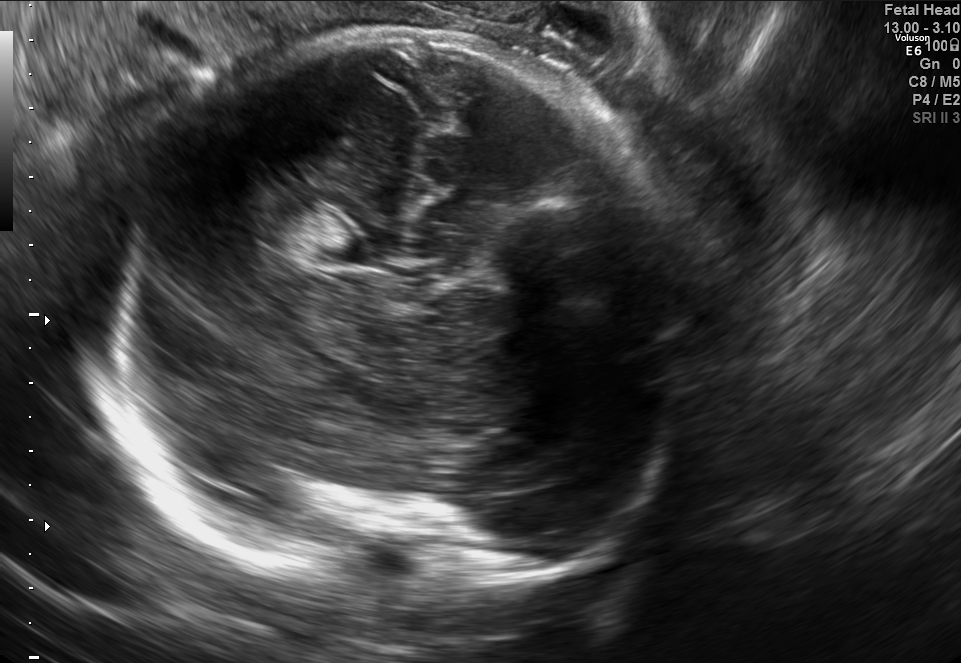
Classify this ultrasound image as one of these — fetal abdomen, fetal brain, fetal femur, fetal thorax, maternal cervix, or other. If it's fetal brain and one of the three standard brain planes (trans-thalamic, trans-cerebellum, trans-ventricular), name which.

Other